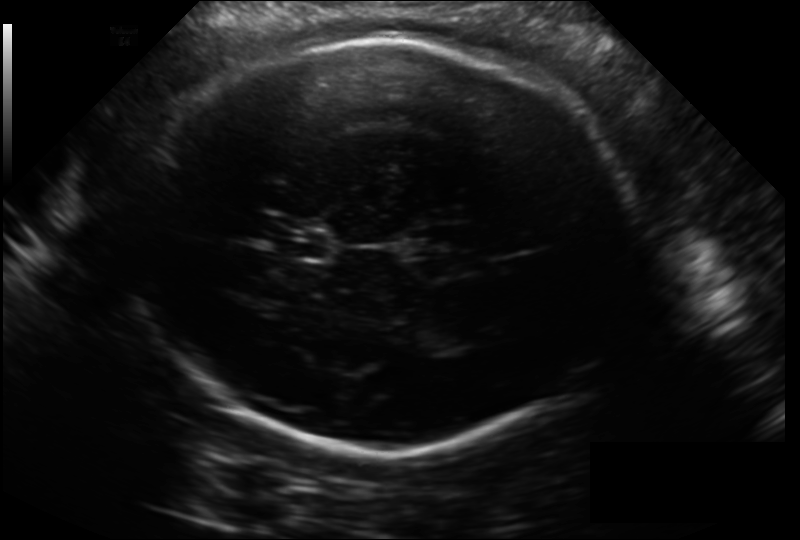
Measure the fetal head circumference shown in this ultrasound image. Image width: 168.5 mm.

Head circumference: 311.4 mm.